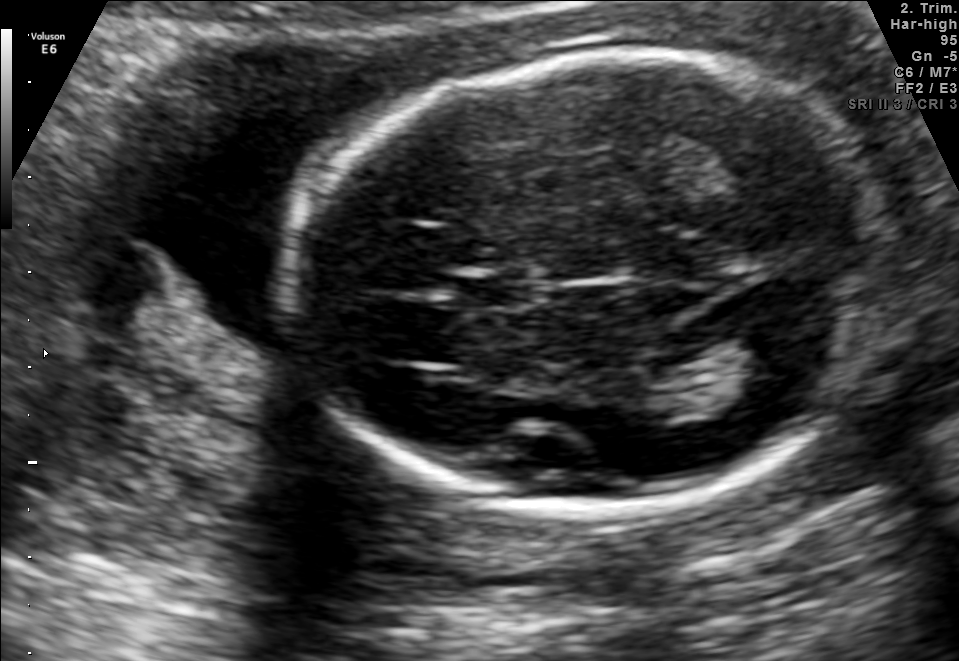
In this fetal brain, trans-thalamic plane, give the bounding box of the cavum septum pellucidum.

[461,278,529,306]